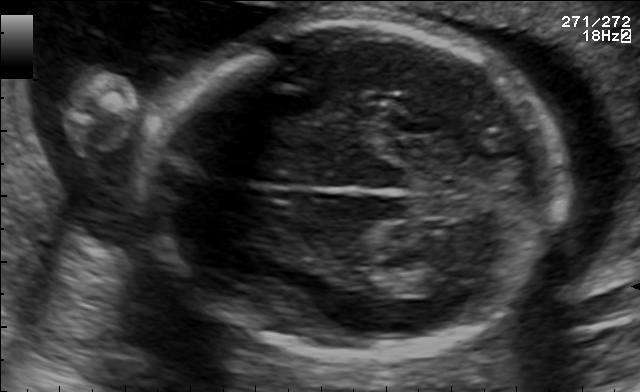
In this fetal brain, trans-thalamic plane, give the bounding box of the fetal head.

[145,24,559,358]